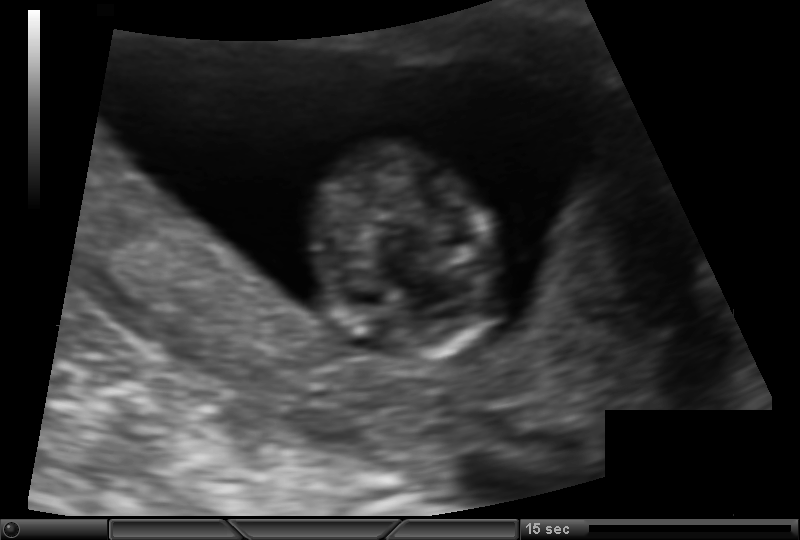
Fetal head ultrasound. Image width: 84.2 mm. Give [x1,y1,x2,y2] bounding boxes for each visible structure among: fetal head, CSP, LV.

Head: [309,142,502,364]